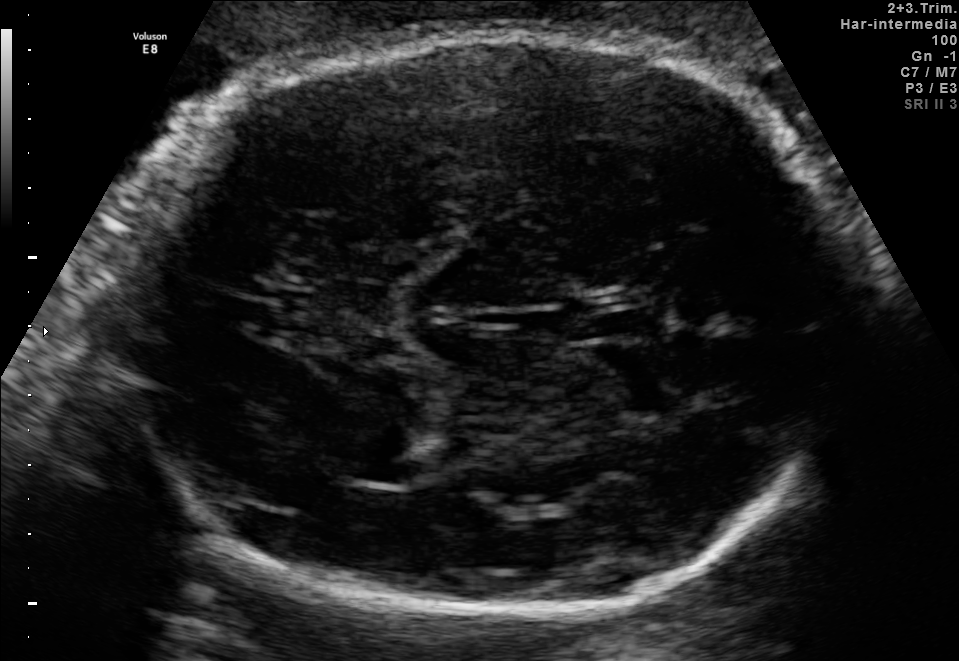
Fetal brain, trans-thalamic plane. Locate the fetal head.

Head: [117,34,854,617]